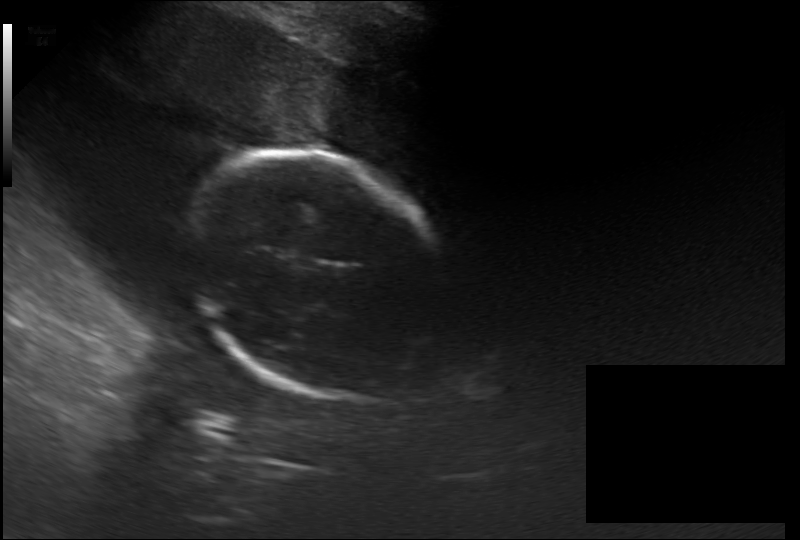
What is the fetal head circumference? Image width is 211.0 mm.

217.9 mm